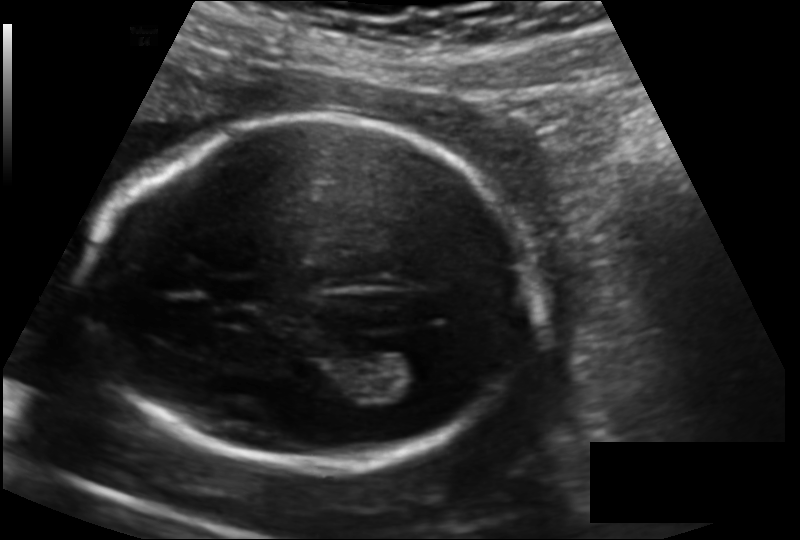
What is the fetal head circumference? Image width is 111.4 mm.

179.7 mm